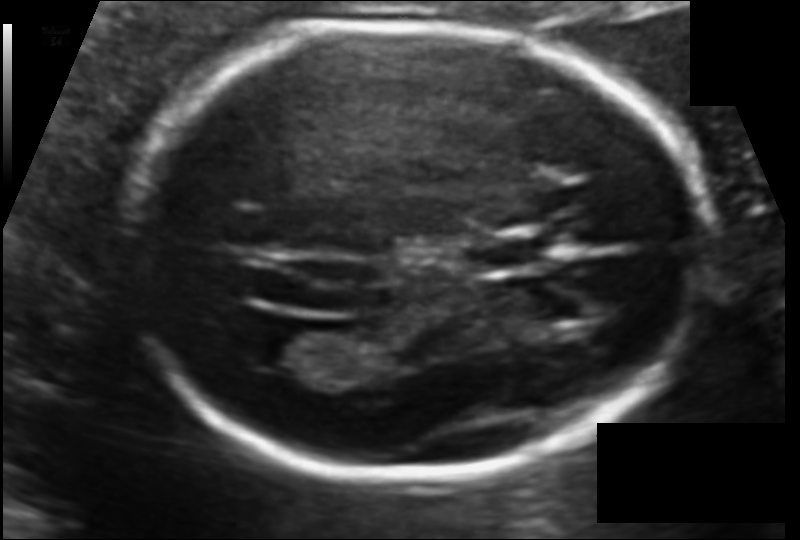
From this fetal ultrasound, estimate the head circumference (image width 85.6 mm).

Head circumference: 180.2 mm.